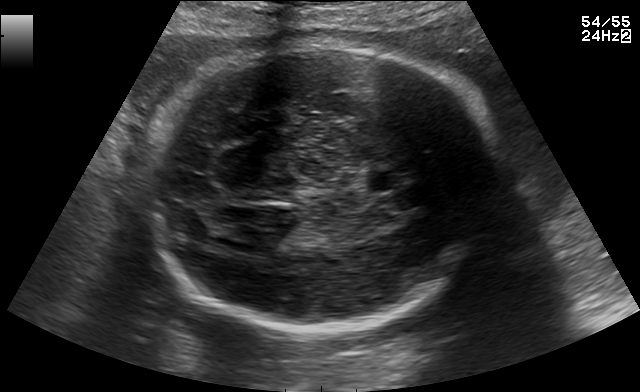
Identify the standard plane in this ultrasound image: fetal abdomen, fetal brain, fetal femur, fetal thorax, maternal cervix, or other. If it's fetal brain and one of the three standard brain planes (trans-thalamic, trans-cerebellum, trans-ventricular), name which.

Fetal brain (trans-thalamic plane)